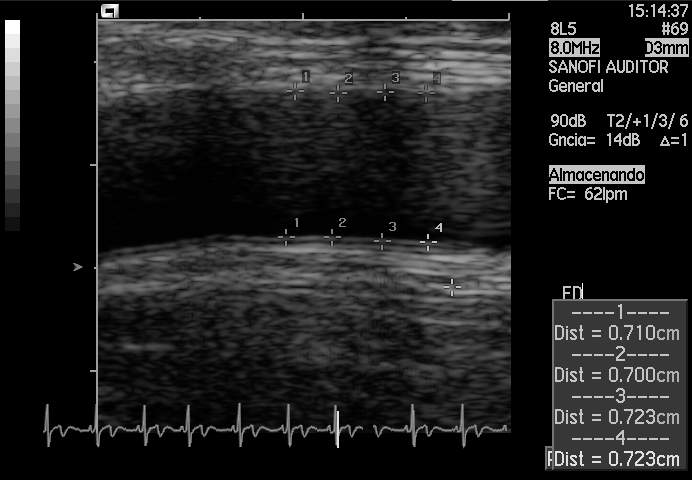
This is a 2D ultrasound frame. Does it show fetal abdomen, fetal brain, fetal femur, fetal thorax, maternal cervix, or other? If it's fetal brain and one of the three standard brain planes (trans-thalamic, trans-cerebellum, trans-ventricular), name which.

Other